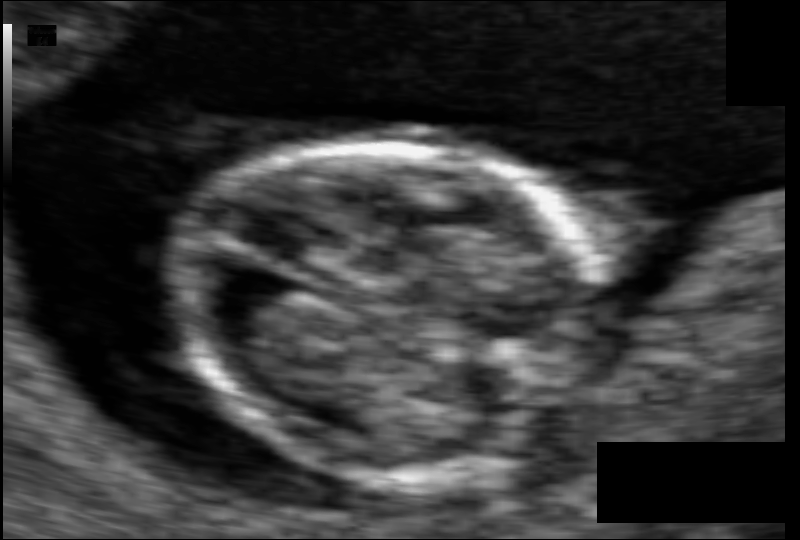
What is the fetal head circumference? Image width is 43.6 mm.

68.4 mm